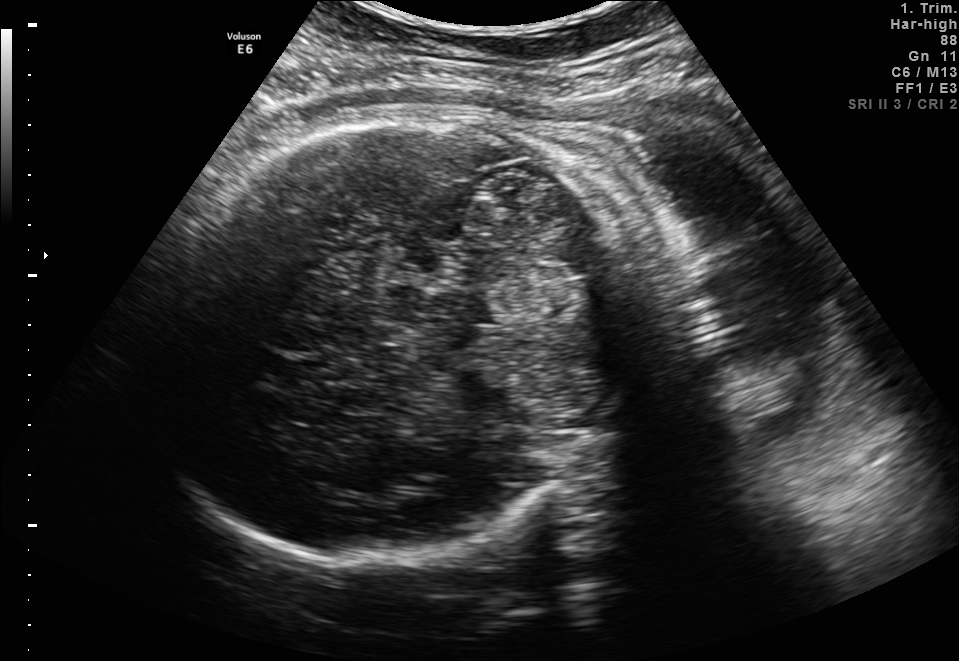
Fetal brain, trans-thalamic plane. Locate the fetal head and, if visible, the cavum septum pellucidum (CSP) and lateral ventricle (LV). Give bounding boxes as [x1,y1,x2,y2].

Head: [144,108,633,573]